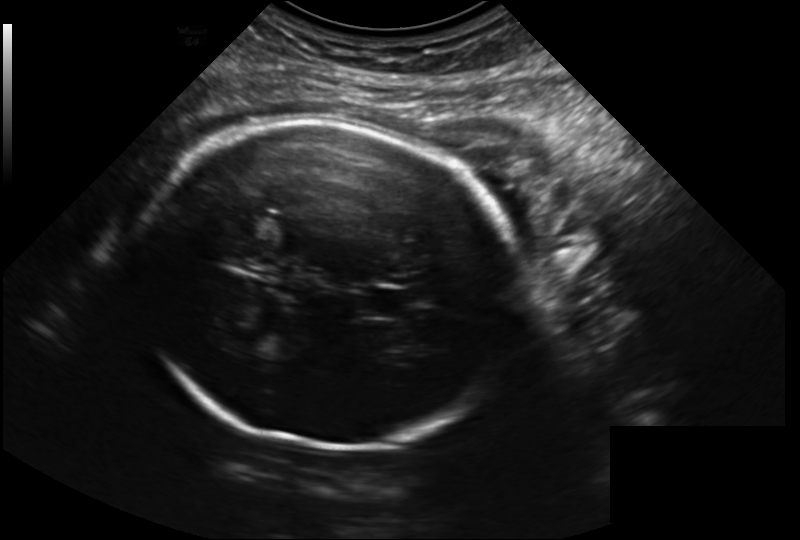
From this fetal ultrasound, estimate the head circumference (image width 178.0 mm).

Head circumference: 254.6 mm.